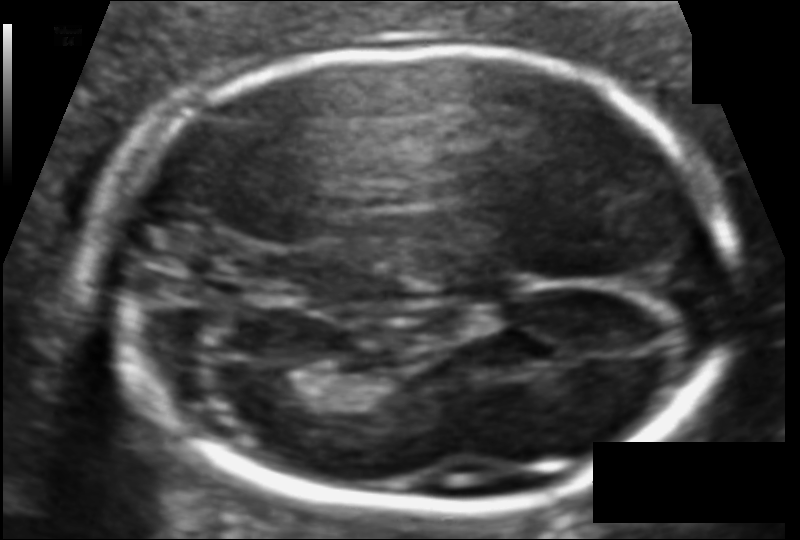
Fetal head ultrasound. Image width: 76.5 mm. Locate the fetal head and, if visible, the cavum septum pellucidum (CSP) and lateral ventricle (LV). Give bounding boxes as [x1,y1,x2,y2].

Head: [97,49,730,509]
Lateral ventricle: [260,365,324,410]